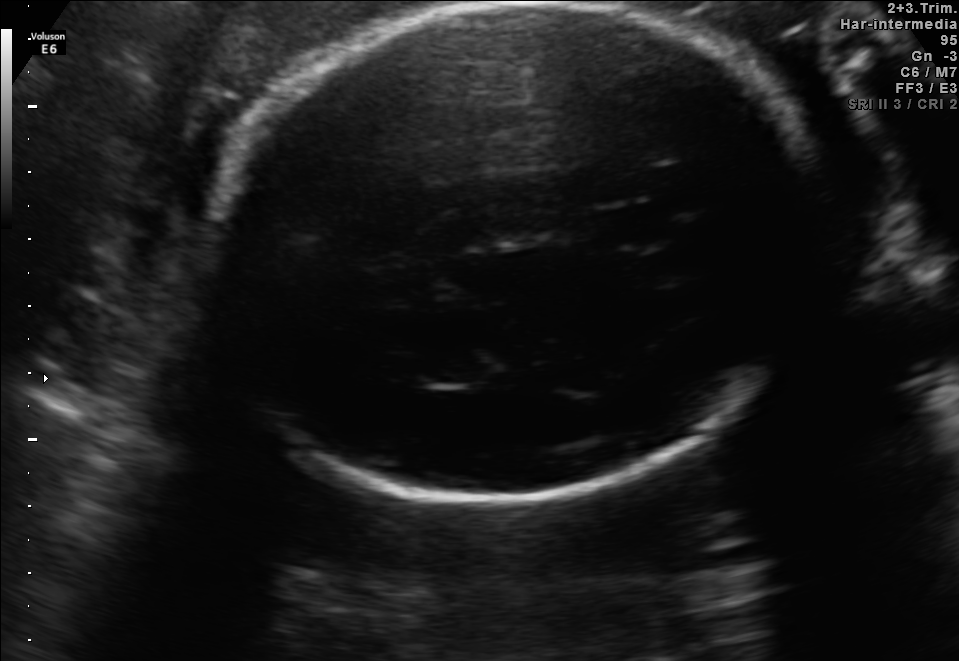
Fetal brain, trans-thalamic plane. Where is the fetal head?

Head bounding box: [207,3,824,502]